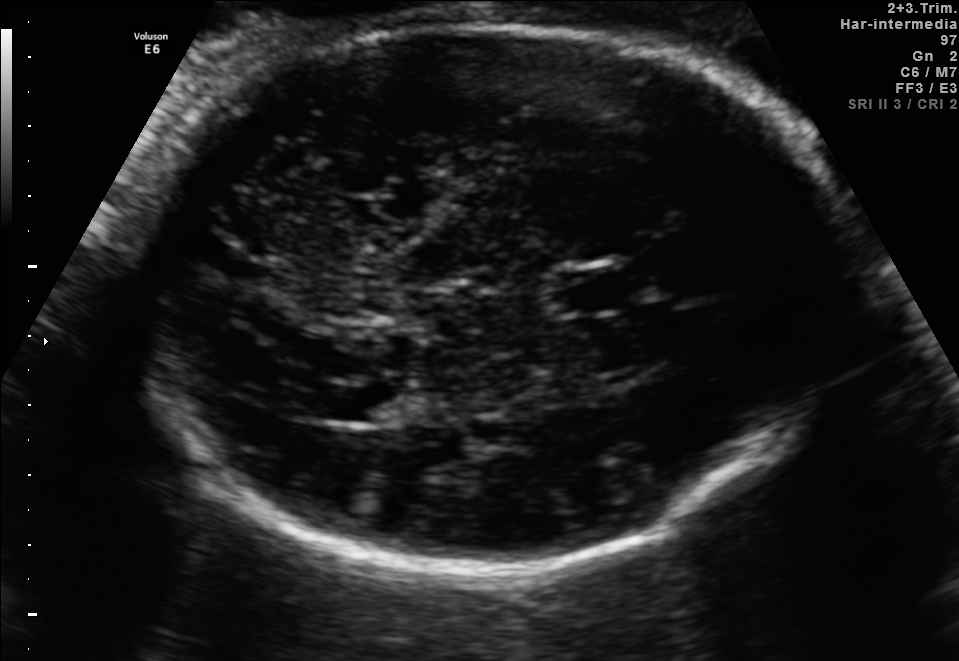
In this fetal brain, trans-thalamic plane, give the bounding box of the fetal head.

[135,26,852,569]